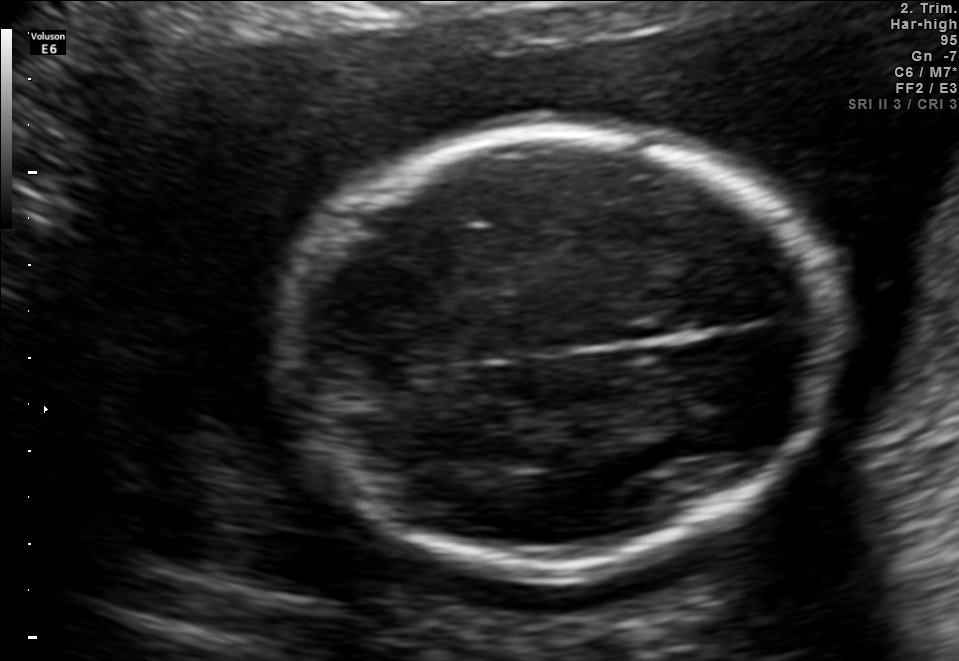
Fetal brain, trans-thalamic plane. Locate the fetal head.

Head: [285,131,826,572]